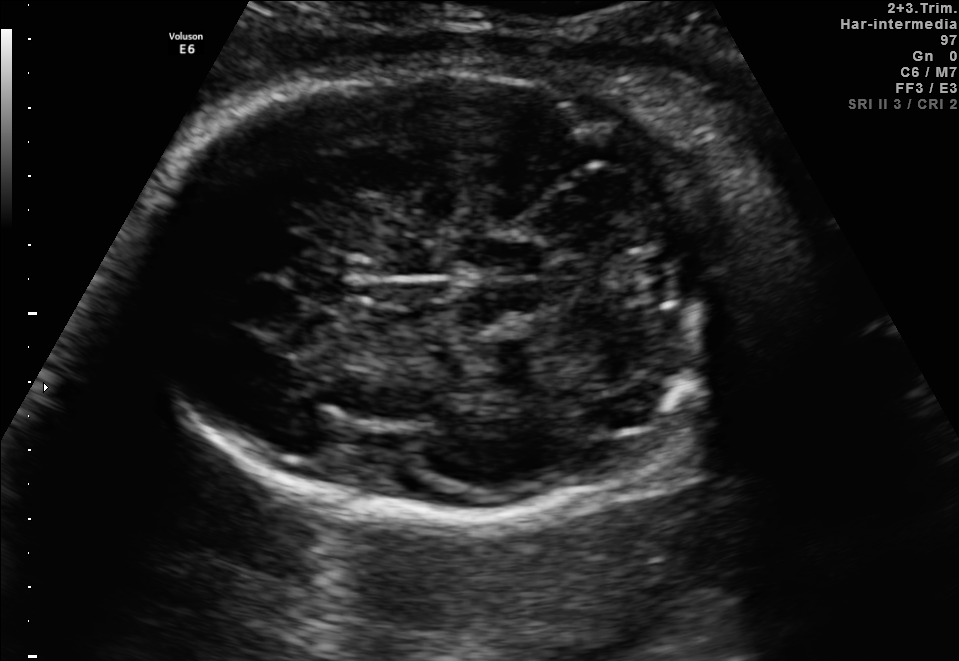
Fetal brain, trans-cerebellum plane. Locate the fetal head.

Head: [141,60,746,529]